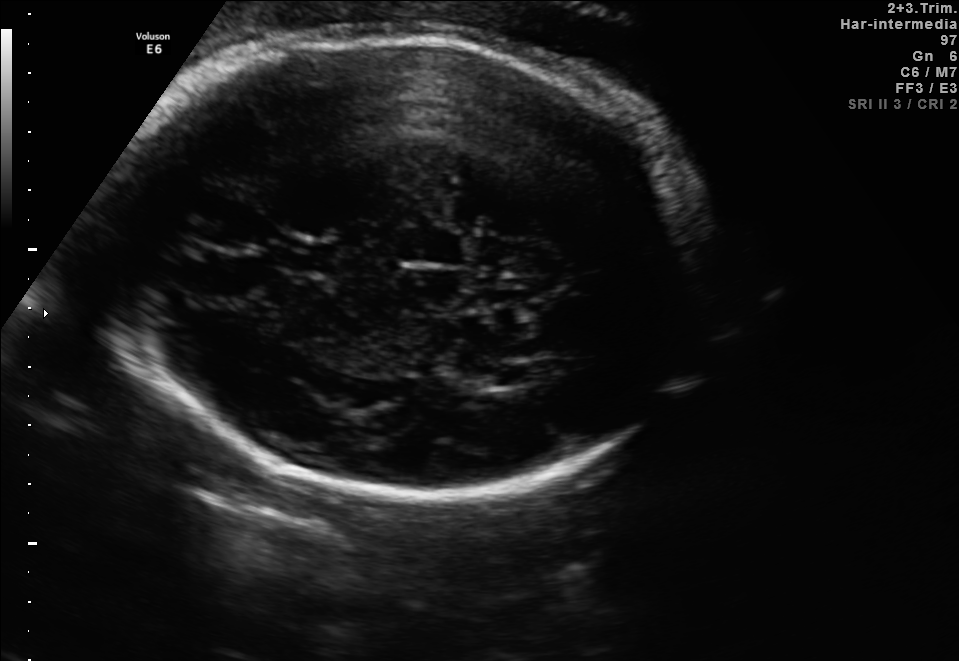
In this fetal brain, trans-ventricular plane, give the bounding box of the fetal head.

[101,26,730,507]